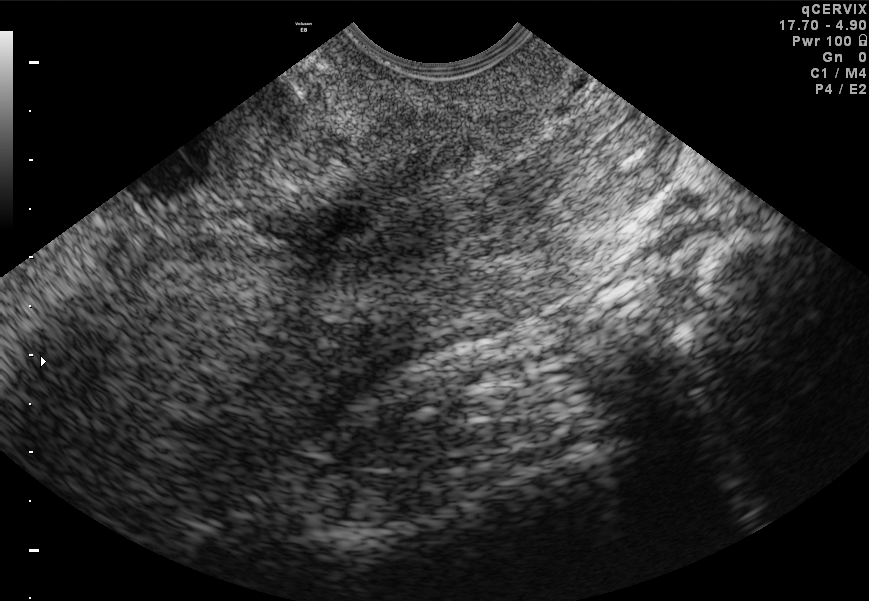
Which standard ultrasound plane is shown: fetal abdomen, fetal brain, fetal femur, fetal thorax, maternal cervix, or other? If it's fetal brain and one of the three standard brain planes (trans-thalamic, trans-cerebellum, trans-ventricular), name which.

Maternal cervix